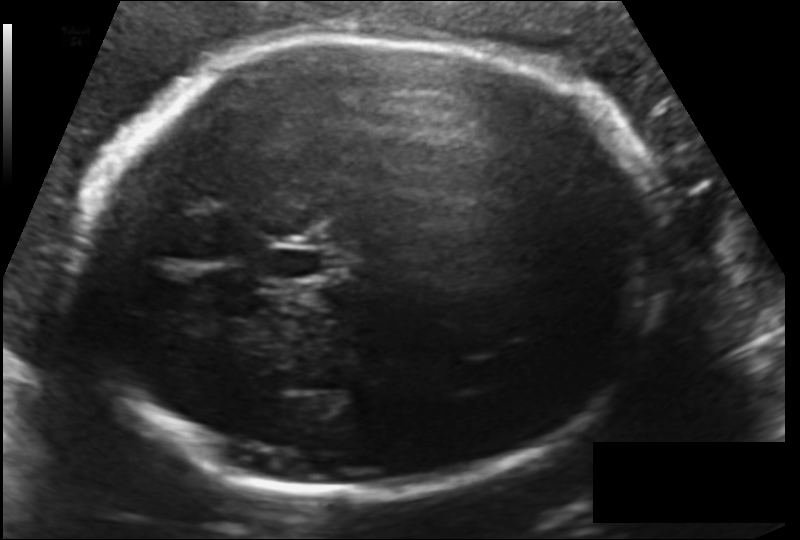
Estimate the fetal head circumference from this 2D ultrasound. Image width: 122.1 mm.

Head circumference: 255.8 mm.